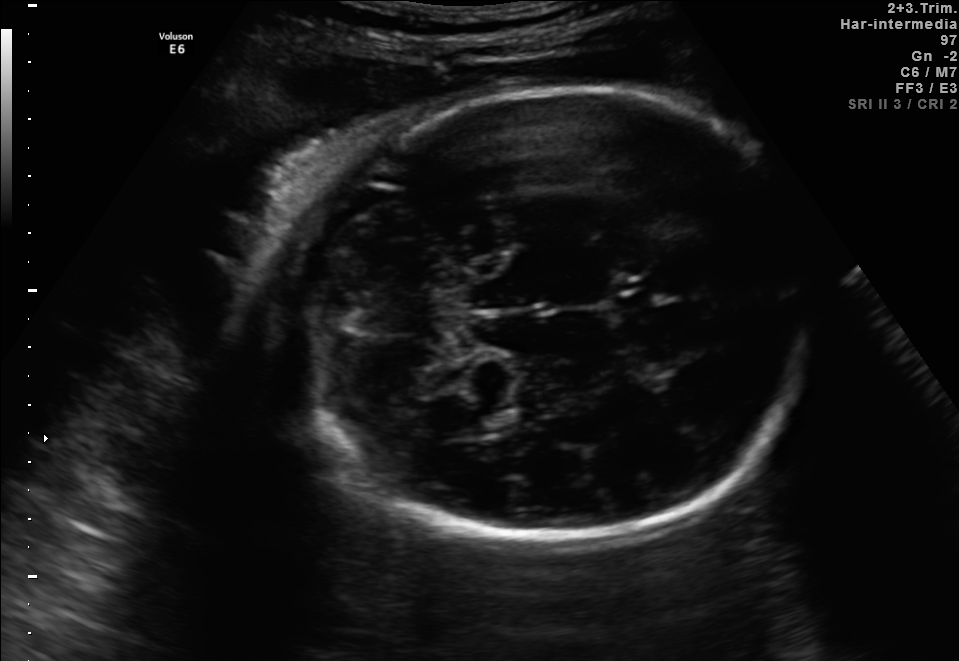
In this fetal brain, trans-thalamic plane, give the bounding box of the lateral ventricle.

[461,405,521,442]